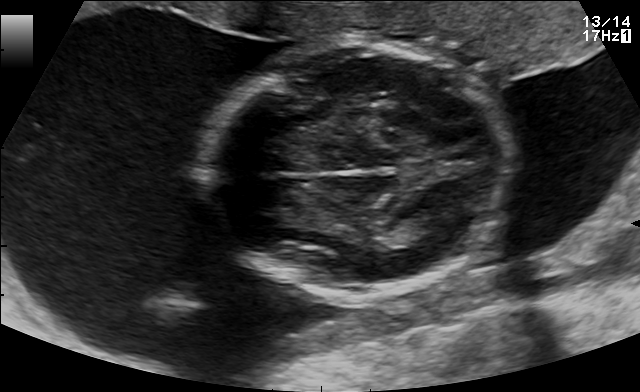
Fetal brain, trans-thalamic plane. Locate the lateral ventricle.

Lateral ventricle: [395,202,453,245]